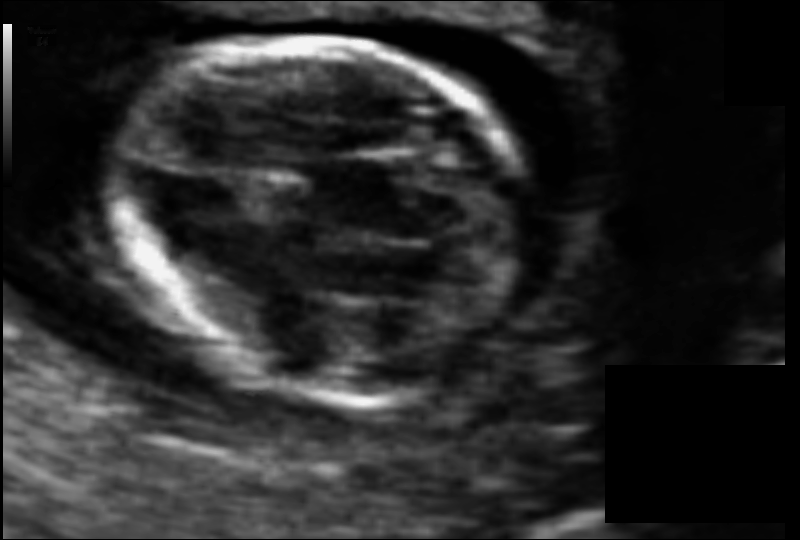
Estimate the fetal head circumference from this 2D ultrasound.

Head circumference: 77.7 mm (image width 51.5 mm).